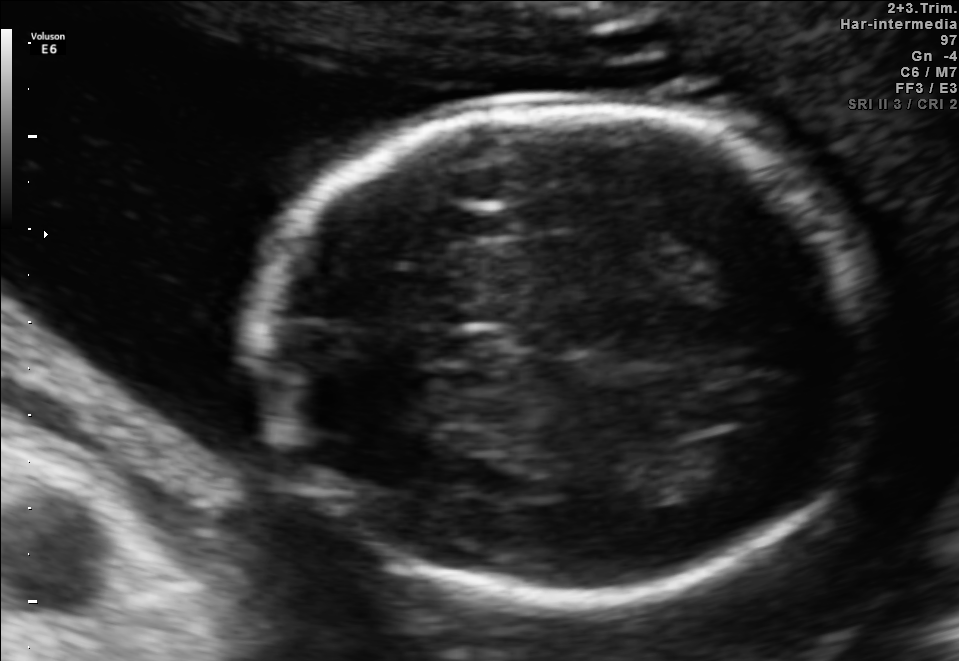
In this fetal brain, trans-ventricular plane, give bounding boxes for the head outline, cavum septum pellucidum (CSP), and lateral ventricle (LV), where visible.

Head: [241,98,896,607]
CSP: [426,331,508,367]
Lateral ventricle: [685,421,788,494]